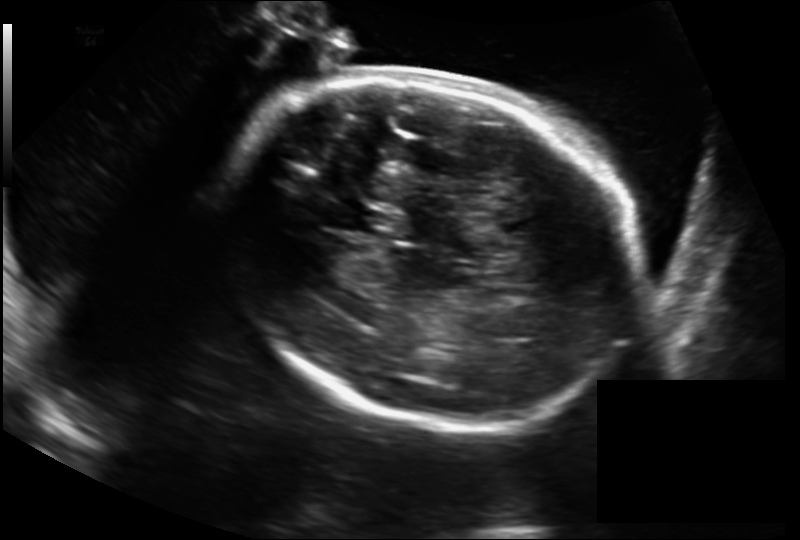
Fetal head ultrasound. Image width: 169.0 mm. Where is the fetal head?

Head bounding box: [216,78,639,423]